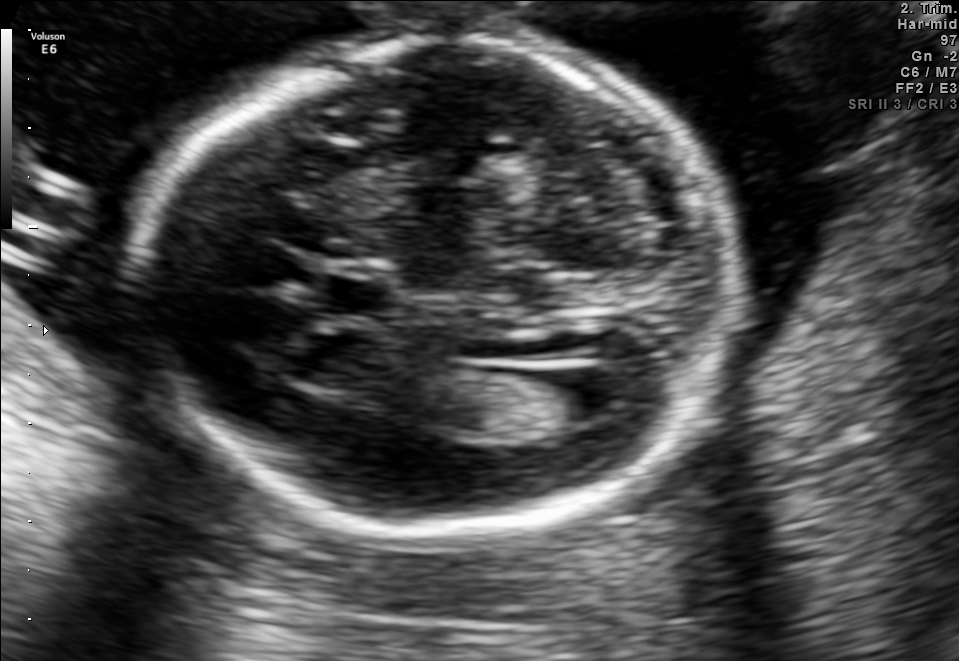
Fetal brain, trans-ventricular plane. Locate the fetal head.

Head: [134,32,743,541]